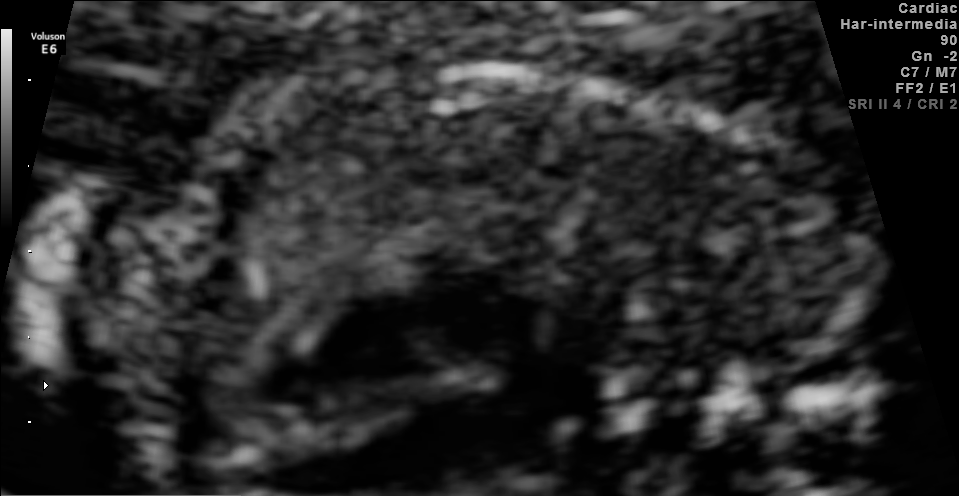
Identify the standard plane in this ultrasound image: fetal abdomen, fetal brain, fetal femur, fetal thorax, maternal cervix, or other. If it's fetal brain and one of the three standard brain planes (trans-thalamic, trans-cerebellum, trans-ventricular), name which.

Fetal thorax